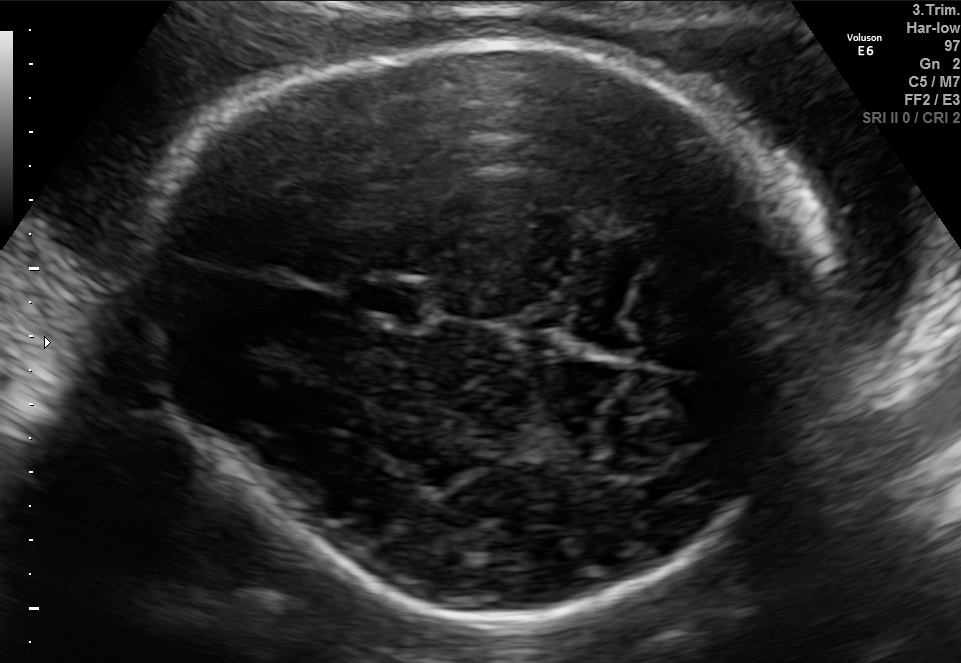
In this fetal brain, trans-thalamic plane, give the bounding box of the fetal head.

[134,33,827,628]